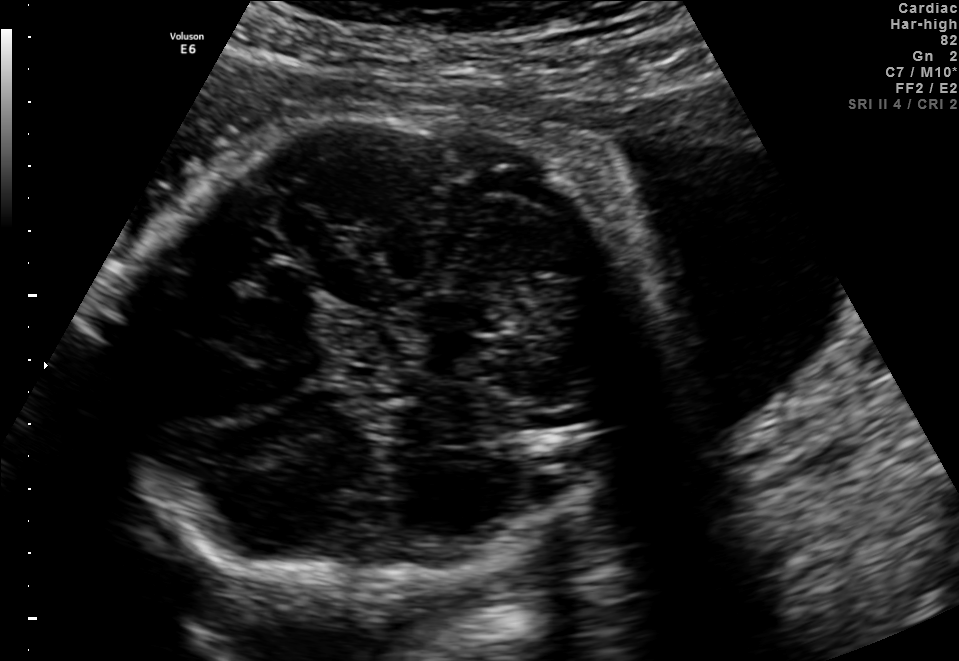
This is a 2D ultrasound frame. Does it show fetal abdomen, fetal brain, fetal femur, fetal thorax, maternal cervix, or other? If it's fetal brain and one of the three standard brain planes (trans-thalamic, trans-cerebellum, trans-ventricular), name which.

Fetal brain (trans-thalamic plane)